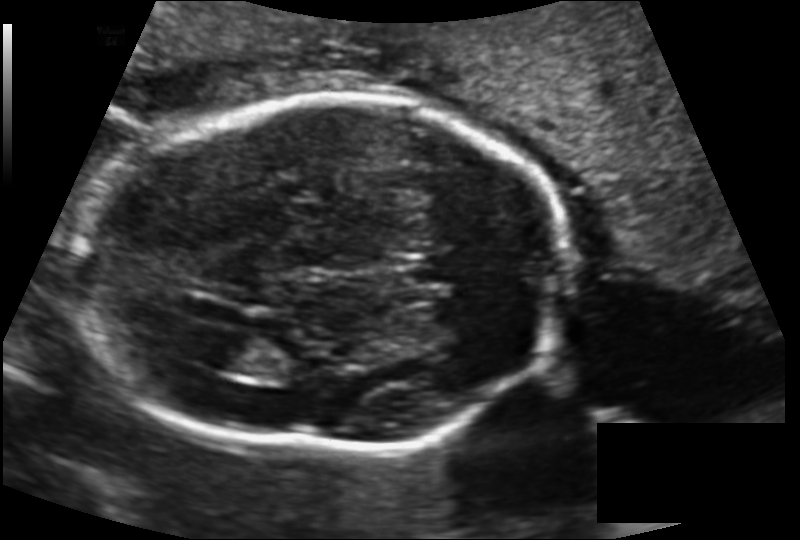
In this fetal head ultrasound, give the bounding box of the lateral ventricle. Image width: 114.0 mm.

[202,330,273,378]